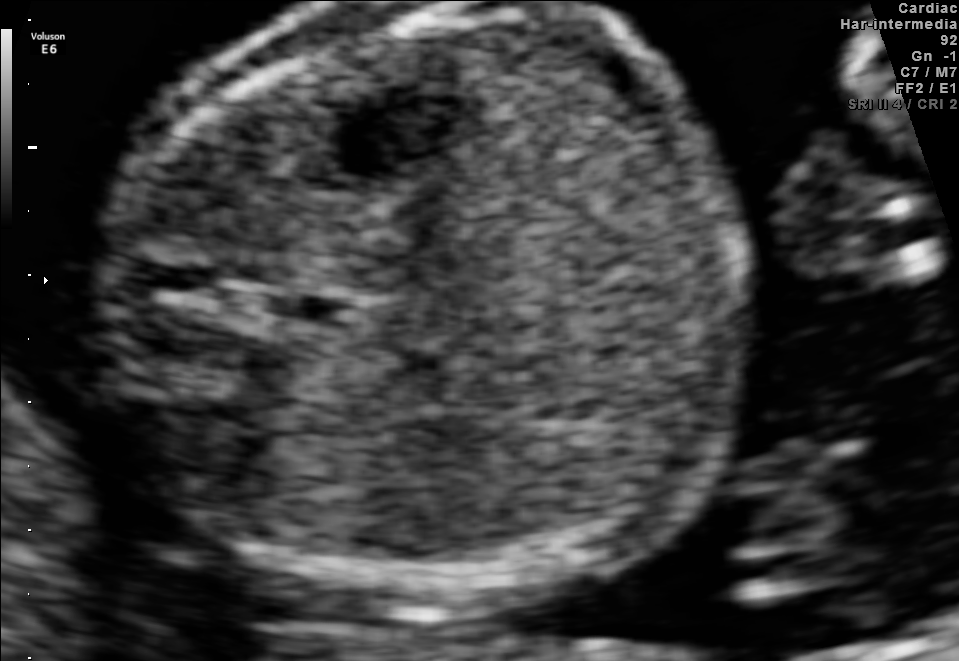
Identify the standard plane in this ultrasound image: fetal abdomen, fetal brain, fetal femur, fetal thorax, maternal cervix, or other. If it's fetal brain and one of the three standard brain planes (trans-thalamic, trans-cerebellum, trans-ventricular), name which.

Fetal abdomen